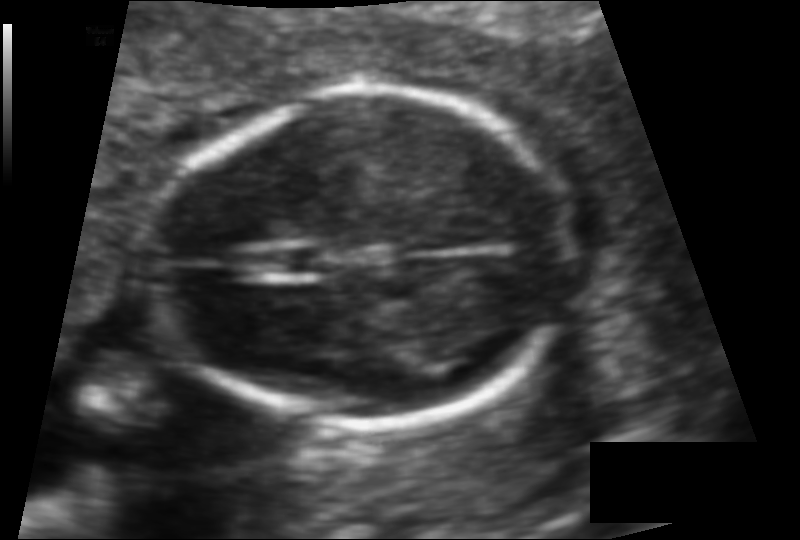
Fetal head ultrasound. Image width: 75.5 mm. Locate the fetal head and, if visible, the cavum septum pellucidum (CSP) and lateral ventricle (LV). Give bounding boxes as [x1,y1,x2,y2].

Head: [163,91,562,426]
CSP: [269,248,332,273]